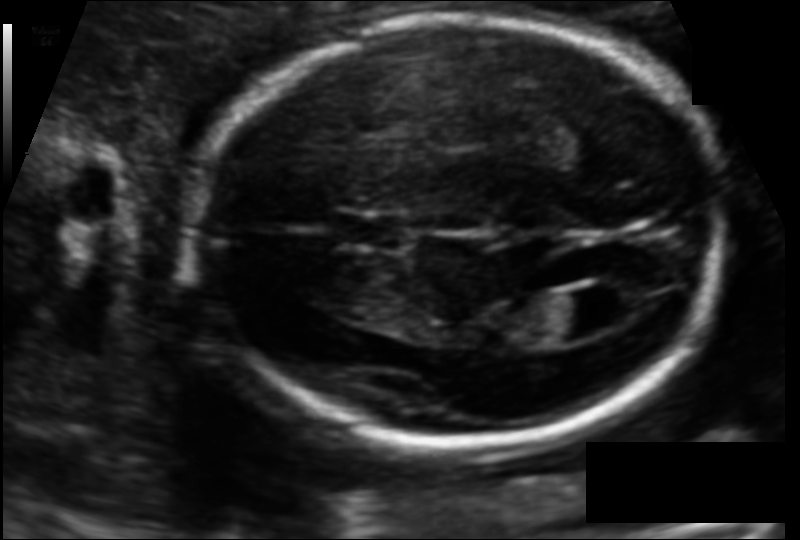
In this fetal head ultrasound, give the bounding box of the fetal head. Image width: 90.0 mm.

[195,16,718,446]